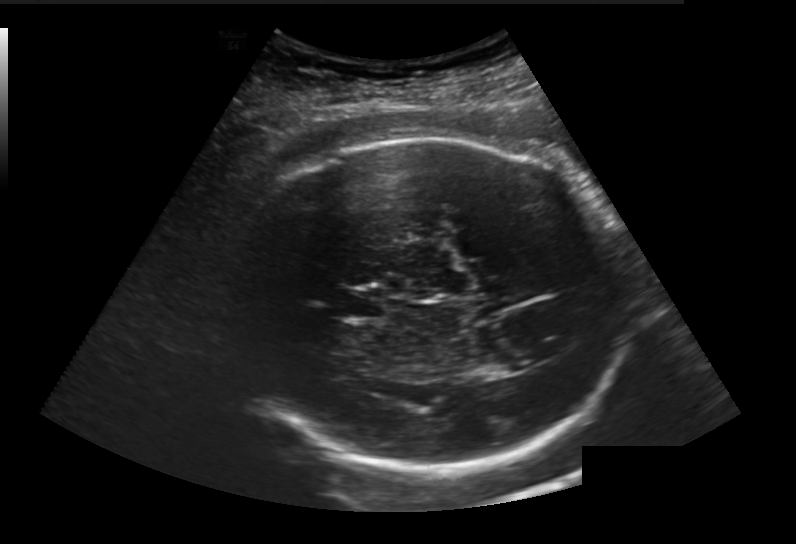
In this fetal head ultrasound, give the bounding box of the cavum septum pellucidum. Image width: 187.6 mm.

[338,288,384,318]